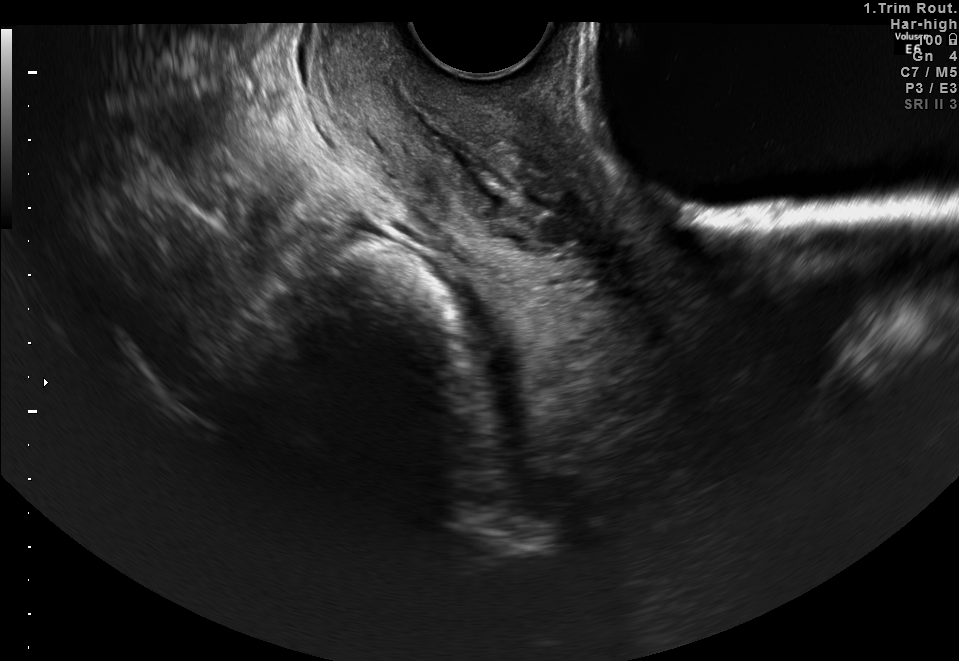
This is a 2D ultrasound frame. Does it show fetal abdomen, fetal brain, fetal femur, fetal thorax, maternal cervix, or other? If it's fetal brain and one of the three standard brain planes (trans-thalamic, trans-cerebellum, trans-ventricular), name which.

Maternal cervix